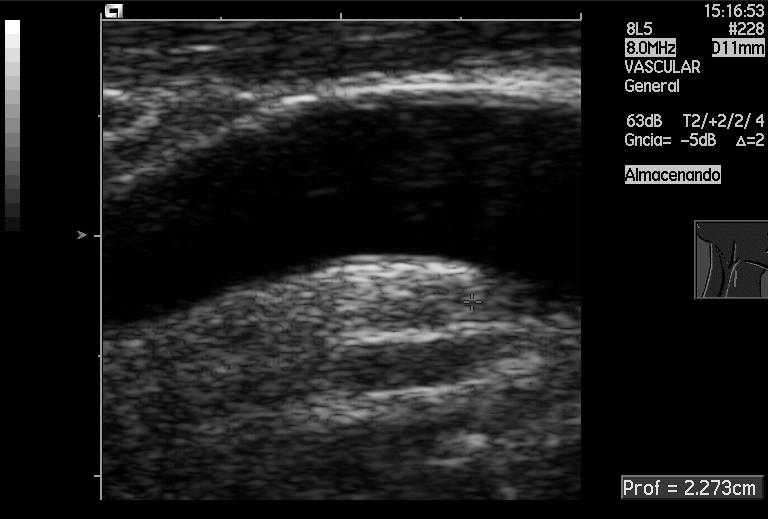
Which standard ultrasound plane is shown: fetal abdomen, fetal brain, fetal femur, fetal thorax, maternal cervix, or other? If it's fetal brain and one of the three standard brain planes (trans-thalamic, trans-cerebellum, trans-ventricular), name which.

Other